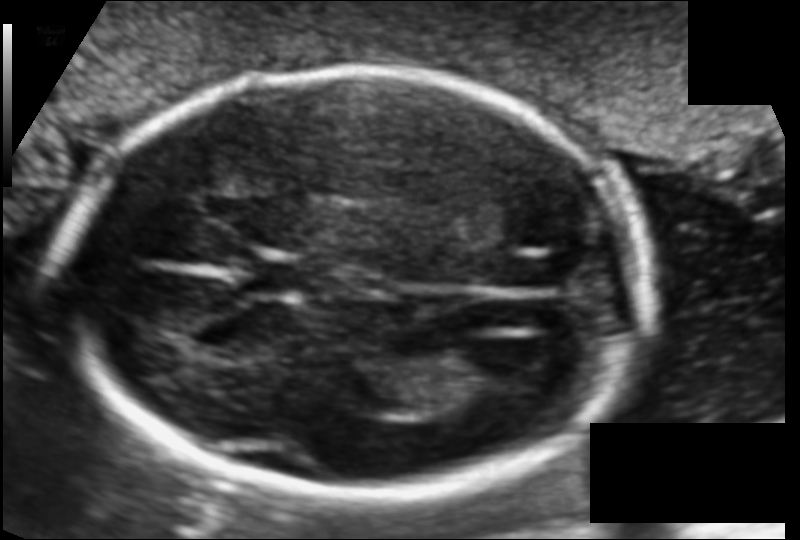
Fetal head ultrasound. Image width: 87.9 mm. Where is the cavum septum pellucidum?

CSP bounding box: [243,252,311,302]